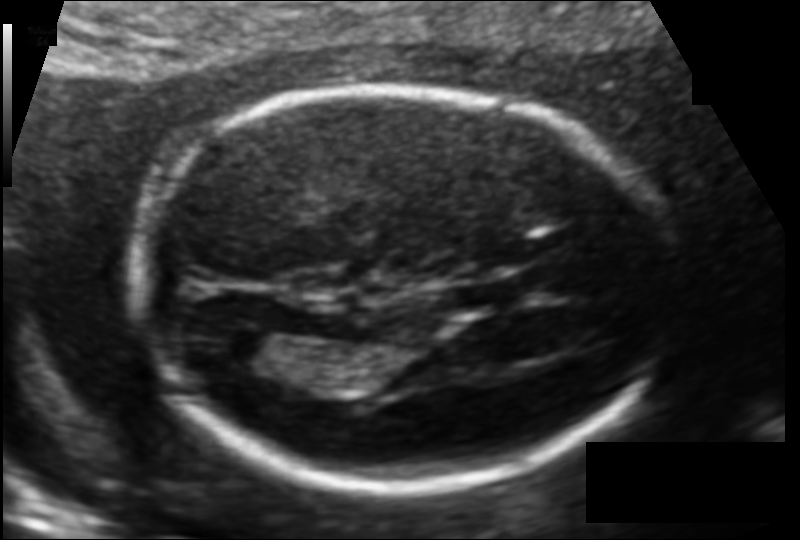
Fetal head ultrasound. Image width: 87.0 mm. Locate the fetal head and, if visible, the cavum septum pellucidum (CSP) and lateral ventricle (LV). Give bounding boxes as [x1,y1,x2,y2].

Head: [138,88,665,489]
Lateral ventricle: [214,326,289,374]